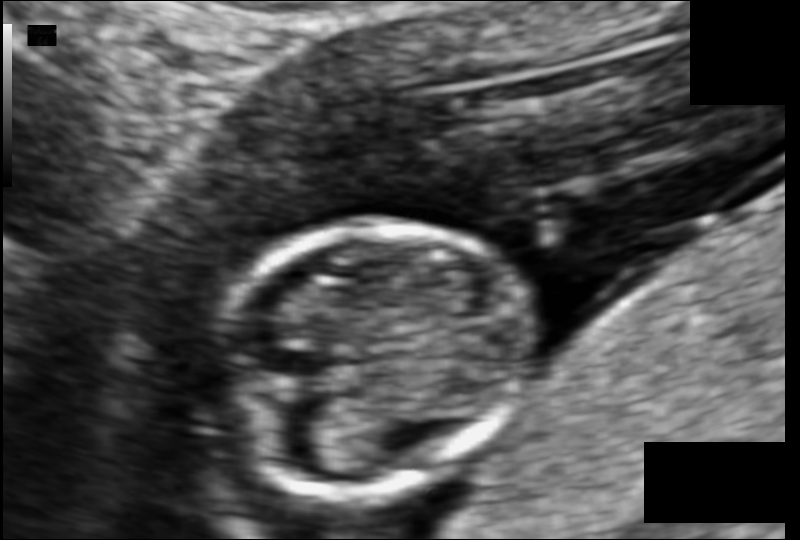
Fetal head ultrasound. Image width: 62.1 mm. Locate the fetal head.

Head: [216,223,532,493]